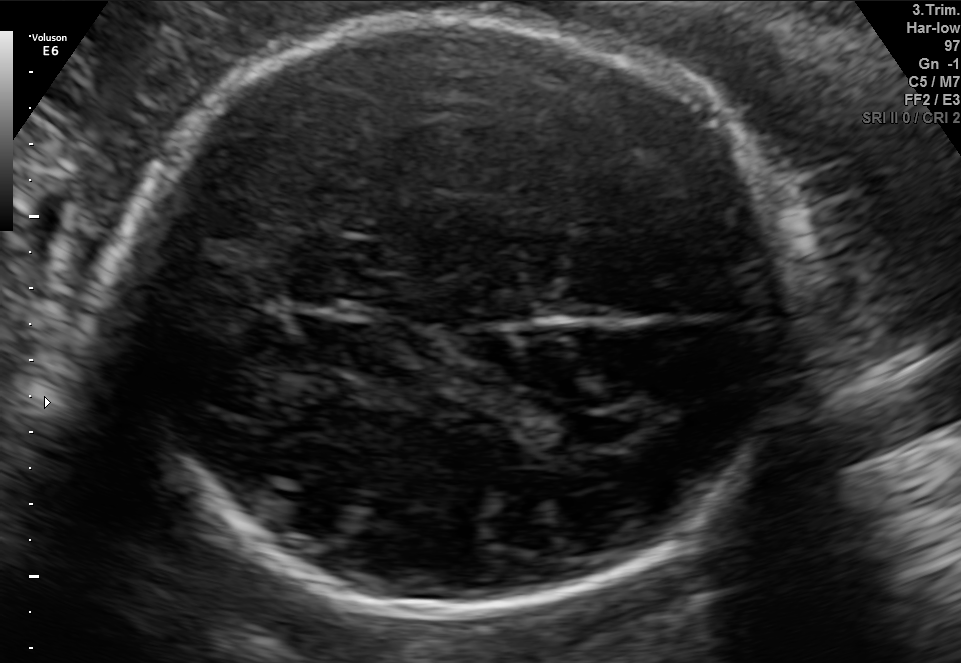
Identify the standard plane in this ultrasound image: fetal abdomen, fetal brain, fetal femur, fetal thorax, maternal cervix, or other. If it's fetal brain and one of the three standard brain planes (trans-thalamic, trans-cerebellum, trans-ventricular), name which.

Fetal brain (trans-thalamic plane)